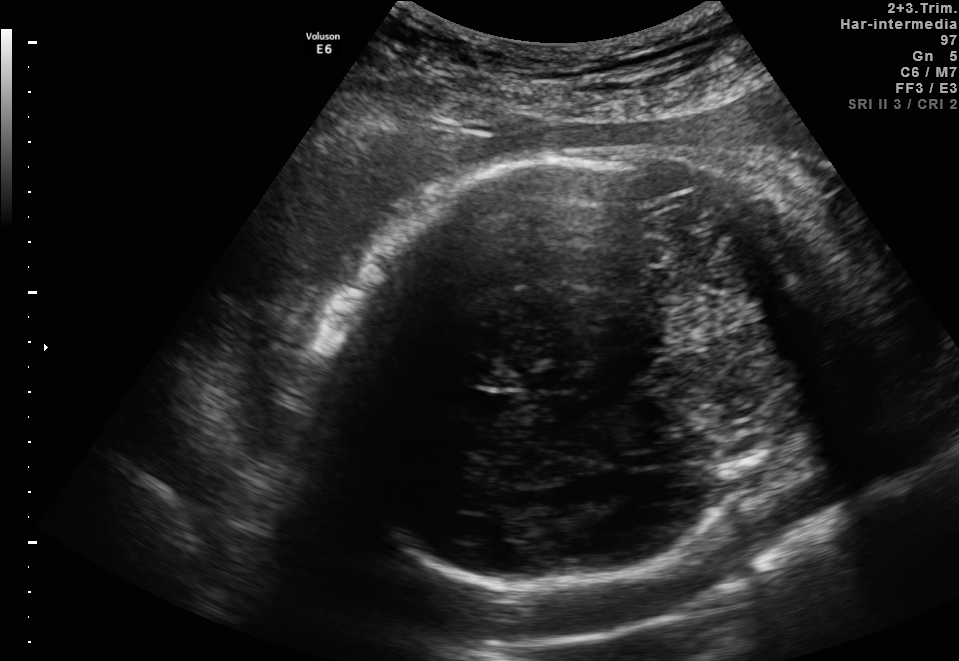
Which standard ultrasound plane is shown: fetal abdomen, fetal brain, fetal femur, fetal thorax, maternal cervix, or other? If it's fetal brain and one of the three standard brain planes (trans-thalamic, trans-cerebellum, trans-ventricular), name which.

Fetal brain (trans-thalamic plane)